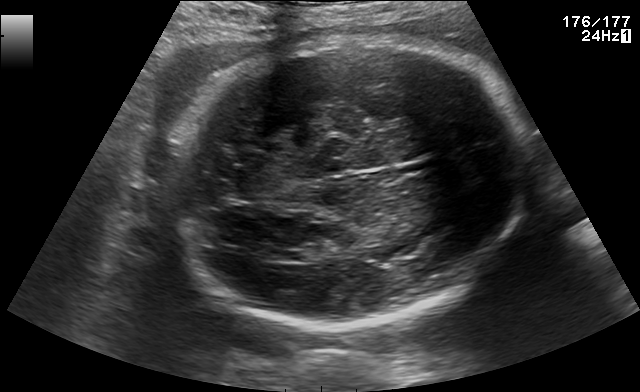
In this fetal brain, trans-thalamic plane, give bounding boxes for the head outline, cavum septum pellucidum (CSP), and lateral ventricle (LV), where visible.

Head: [164,37,527,321]
Lateral ventricle: [270,251,307,263]